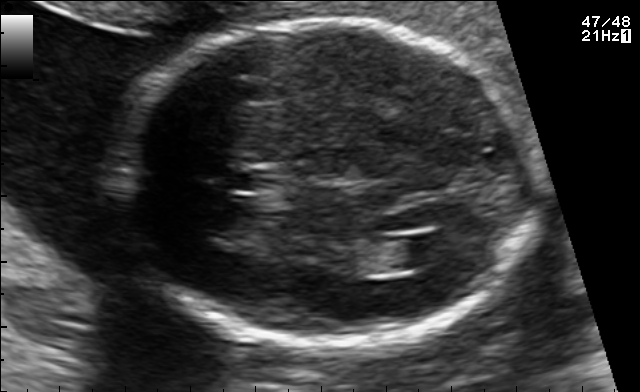
Fetal brain, trans-ventricular plane. Where is the lateral ventricle?

Lateral ventricle bounding box: [392,230,453,269]